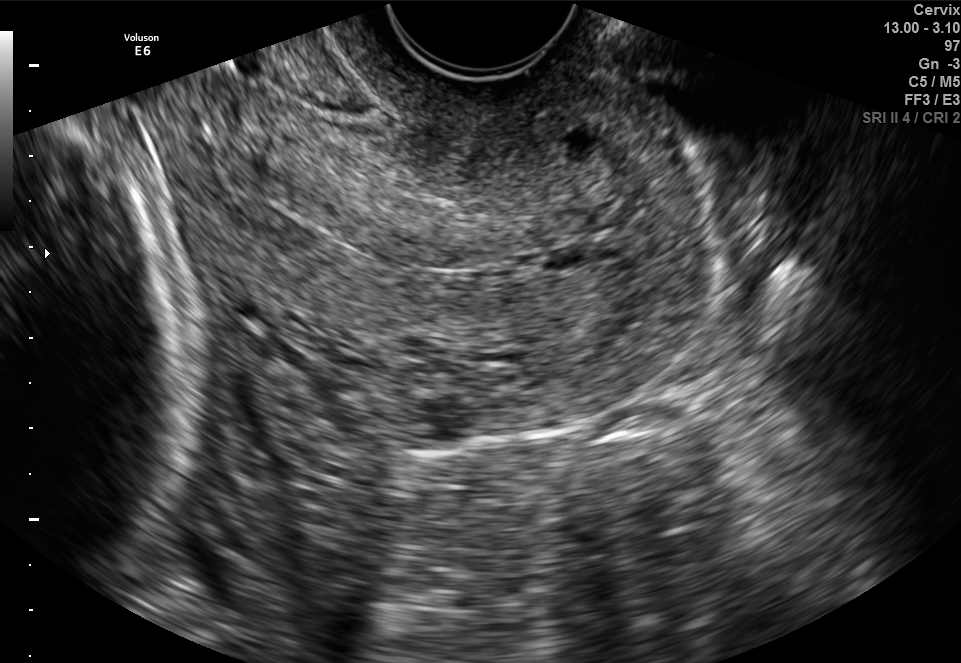
Classify this ultrasound image as one of these — fetal abdomen, fetal brain, fetal femur, fetal thorax, maternal cervix, or other. If it's fetal brain and one of the three standard brain planes (trans-thalamic, trans-cerebellum, trans-ventricular), name which.

Maternal cervix